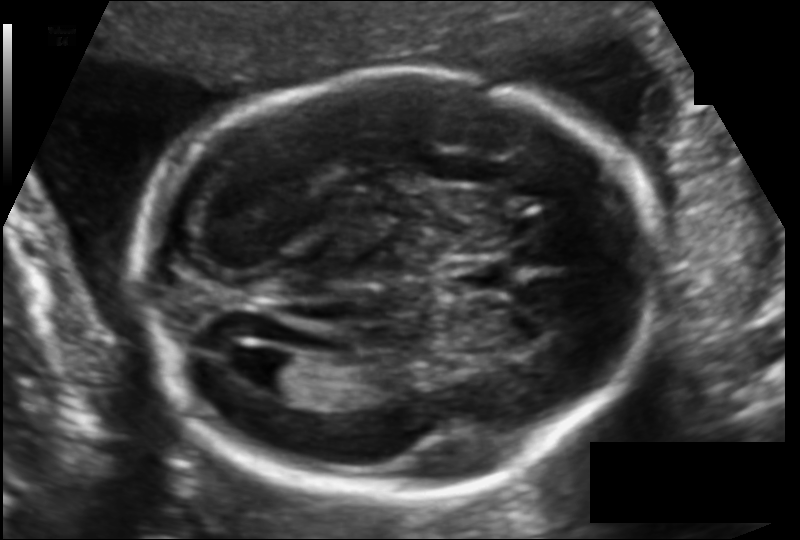
What is the fetal head circumference? Image width is 97.1 mm.

184.2 mm